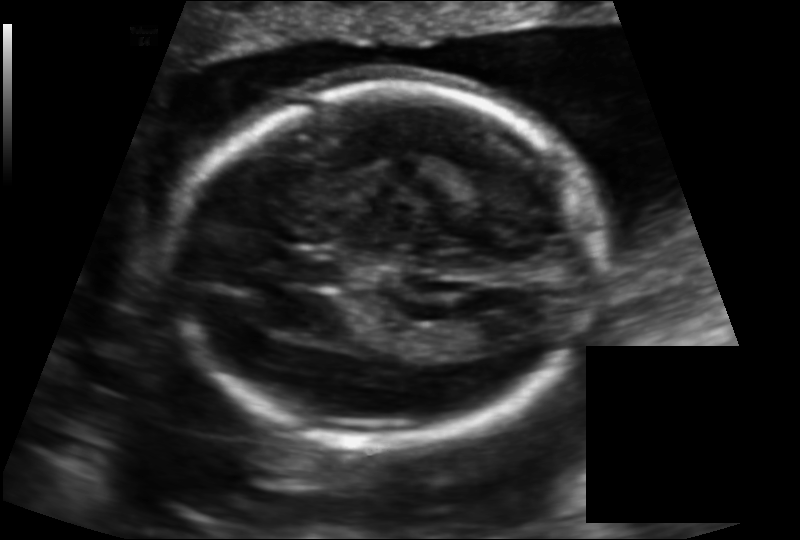
Fetal head ultrasound. Image width: 106.6 mm. Give [x1,y1,x2,y2] bounding boxes for each visible structure among: fetal head, CSP, LV.

Head: [173,86,596,440]
CSP: [286,253,339,284]
Lateral ventricle: [453,313,518,357]